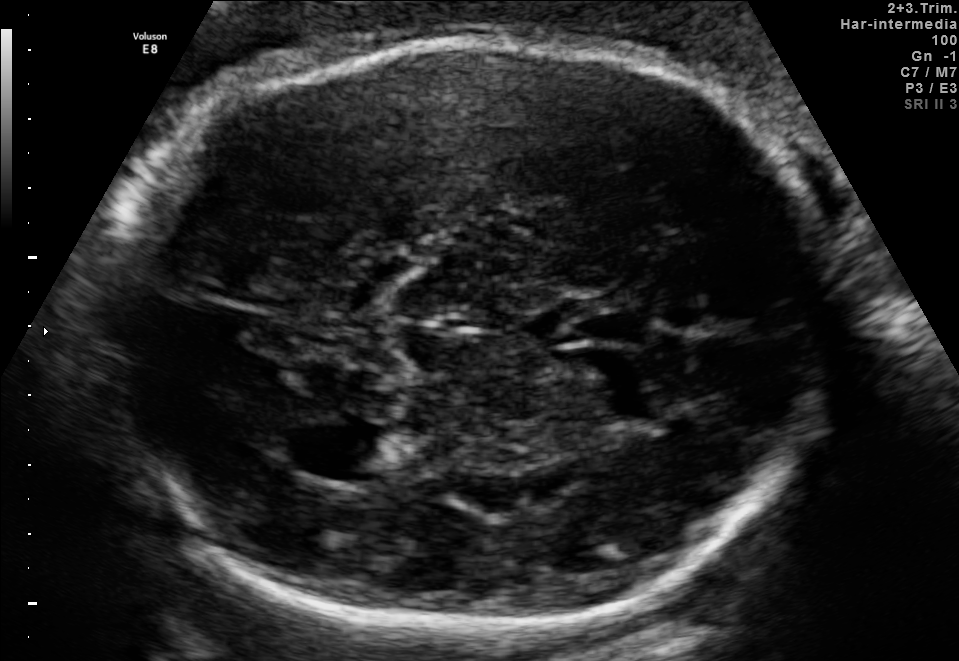
In this fetal brain, trans-thalamic plane, give the bounding box of the fetal head.

[91,37,834,630]